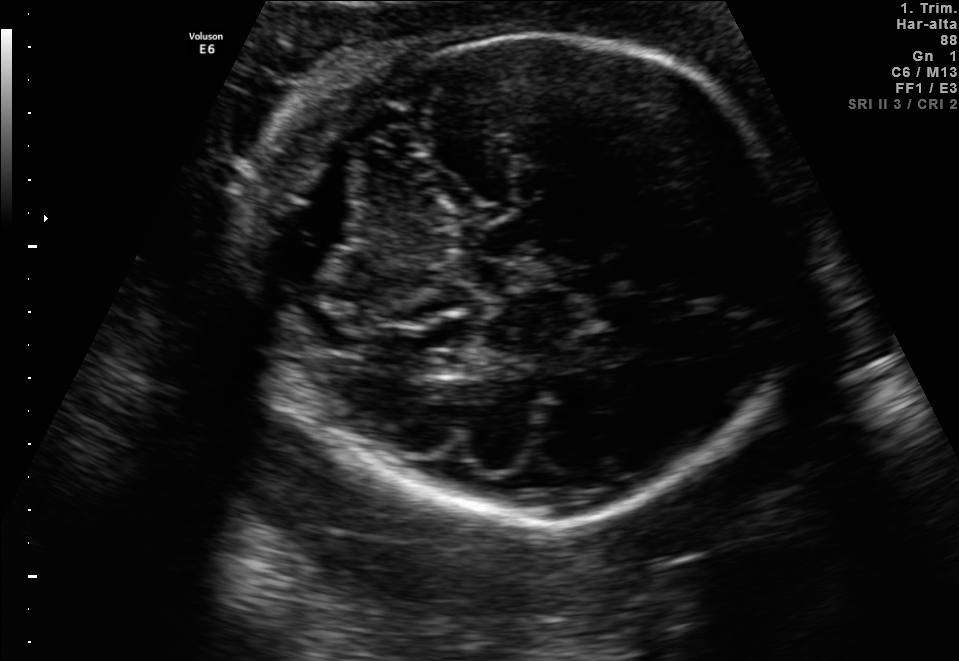
In this fetal brain, trans-cerebellum plane, give bounding boxes for the head outline, cavum septum pellucidum (CSP), and lateral ventricle (LV), where visible.

Head: [249,34,800,521]